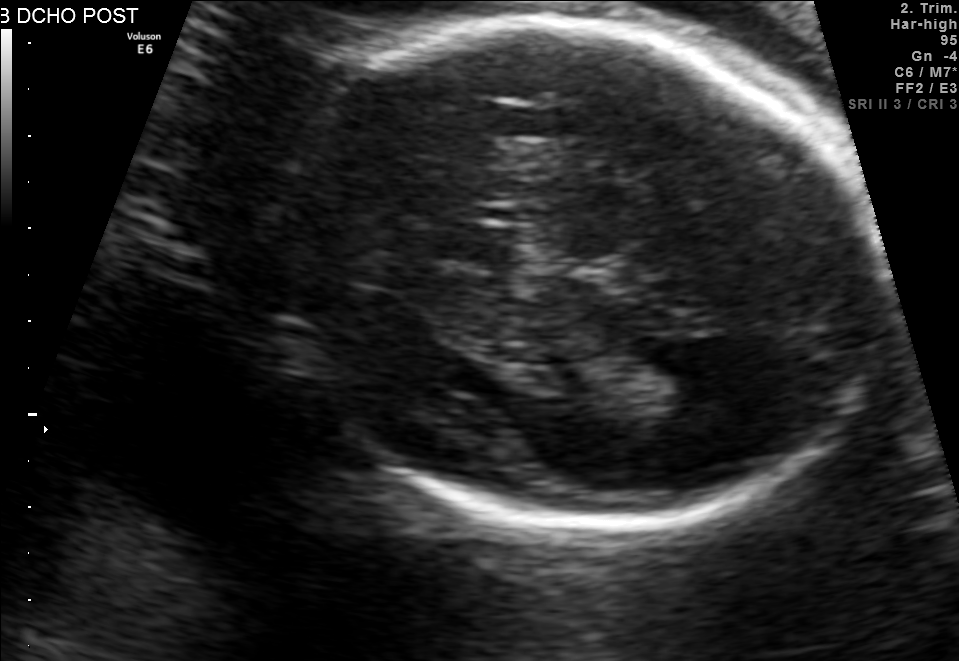
Fetal brain, trans-thalamic plane. Locate the fetal head.

Head: [265,22,878,529]